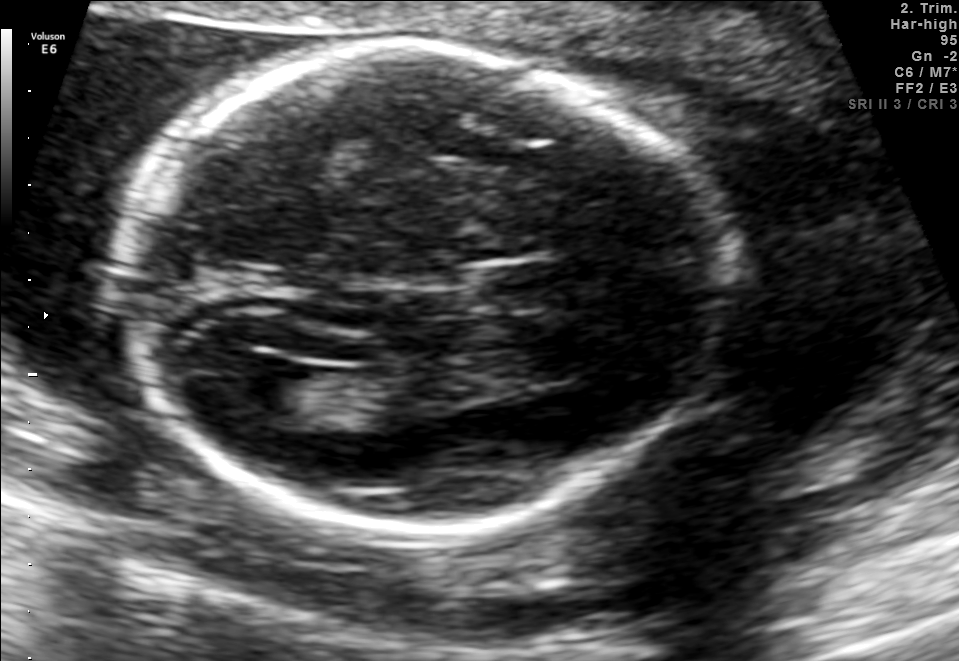
In this fetal brain, trans-ventricular plane, give bounding boxes for the head outline, cavum septum pellucidum (CSP), and lateral ventricle (LV), where visible.

Head: [106,33,747,548]
CSP: [480,261,553,310]
Lateral ventricle: [221,359,313,418]